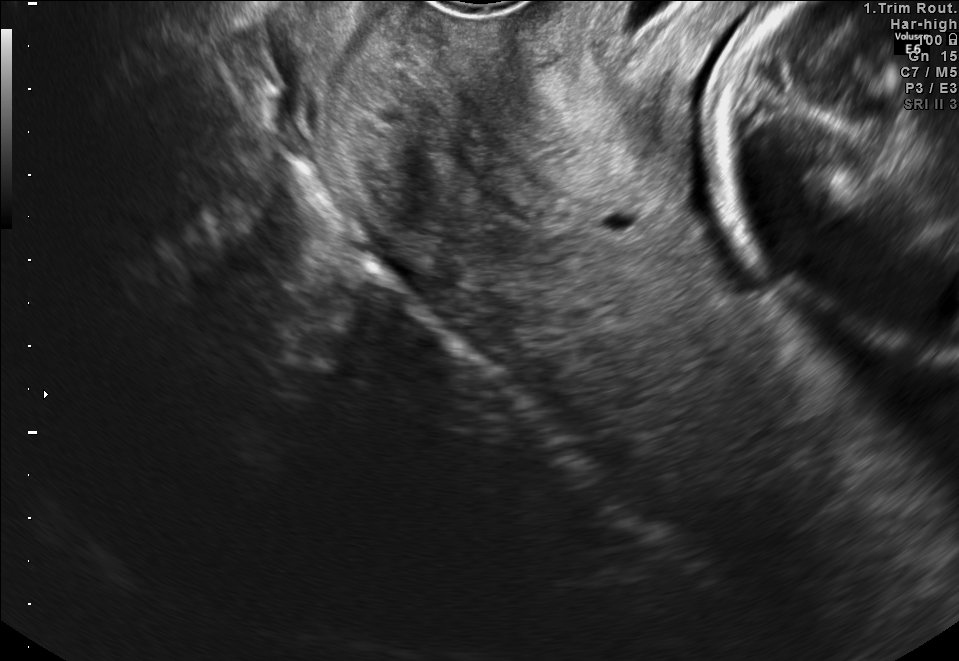
Identify the standard plane in this ultrasound image: fetal abdomen, fetal brain, fetal femur, fetal thorax, maternal cervix, or other. If it's fetal brain and one of the three standard brain planes (trans-thalamic, trans-cerebellum, trans-ventricular), name which.

Maternal cervix